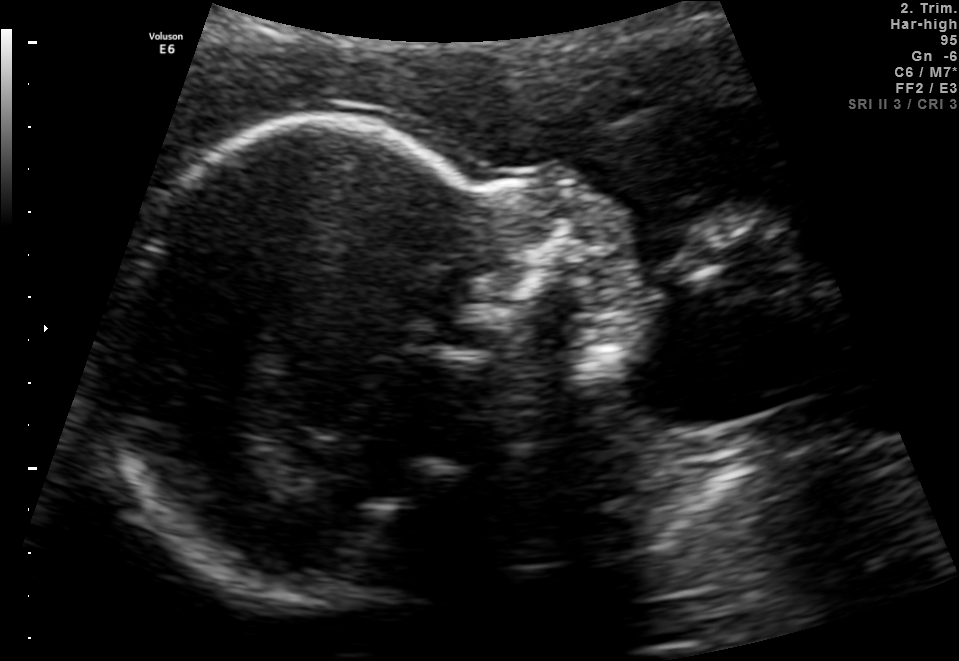
This is a 2D ultrasound frame. Does it show fetal abdomen, fetal brain, fetal femur, fetal thorax, maternal cervix, or other? If it's fetal brain and one of the three standard brain planes (trans-thalamic, trans-cerebellum, trans-ventricular), name which.

Other